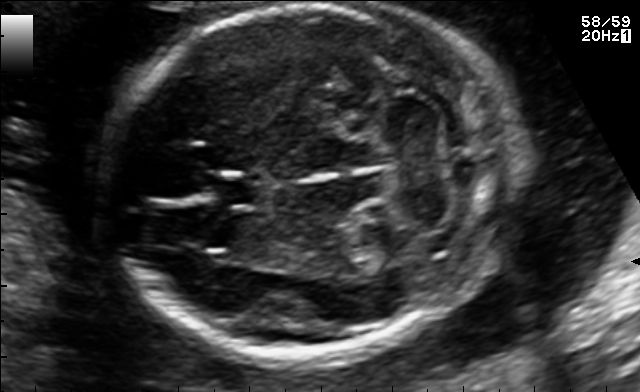
Fetal brain, trans-cerebellum plane. Where is the fetal head?

Head bounding box: [110,3,521,355]